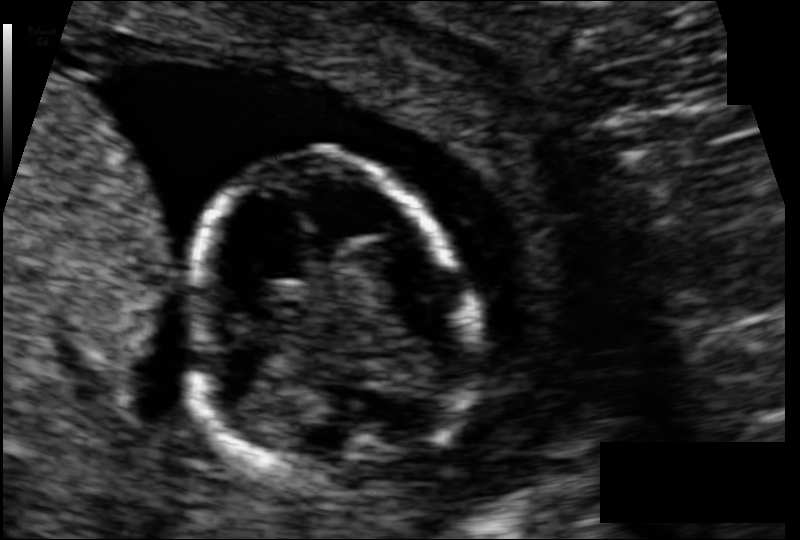
Estimate the fetal head circumference from this 2D ultrasound. Image width: 60.7 mm.

Head circumference: 78.3 mm.